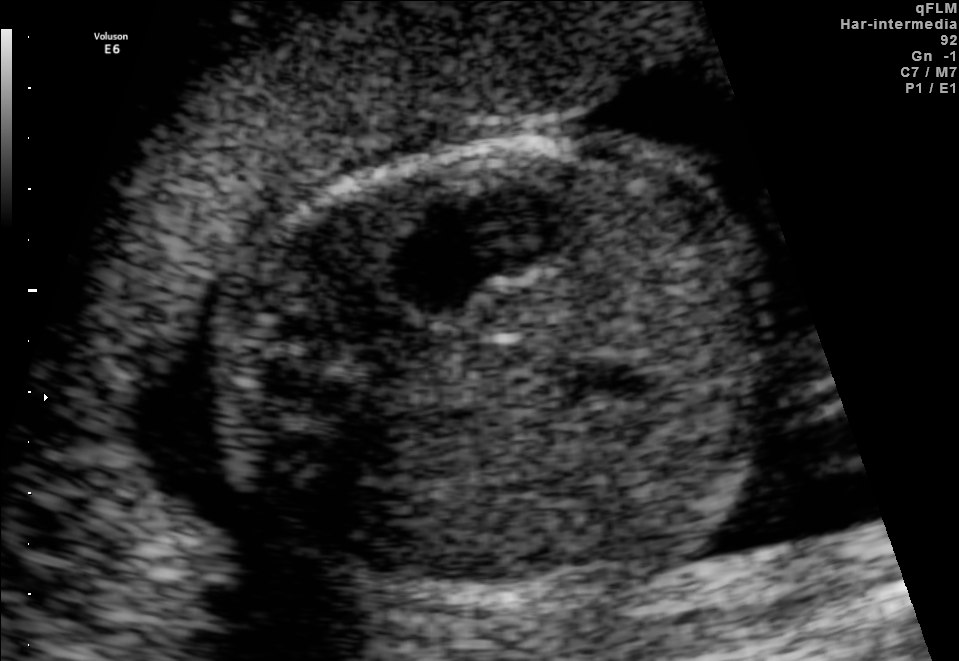
Identify the standard plane in this ultrasound image: fetal abdomen, fetal brain, fetal femur, fetal thorax, maternal cervix, or other. If it's fetal brain and one of the three standard brain planes (trans-thalamic, trans-cerebellum, trans-ventricular), name which.

Fetal abdomen